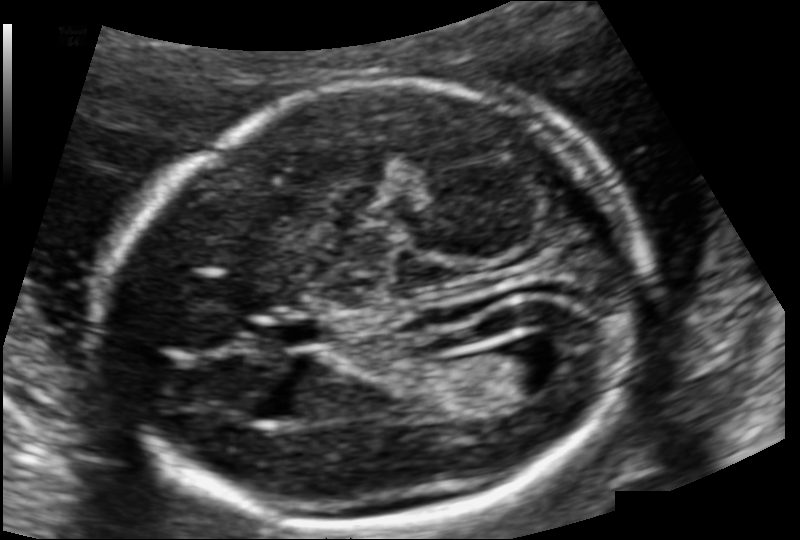
Fetal head ultrasound. Image width: 89.0 mm. Locate the lateral ventricle.

Lateral ventricle: [469,327,574,411]